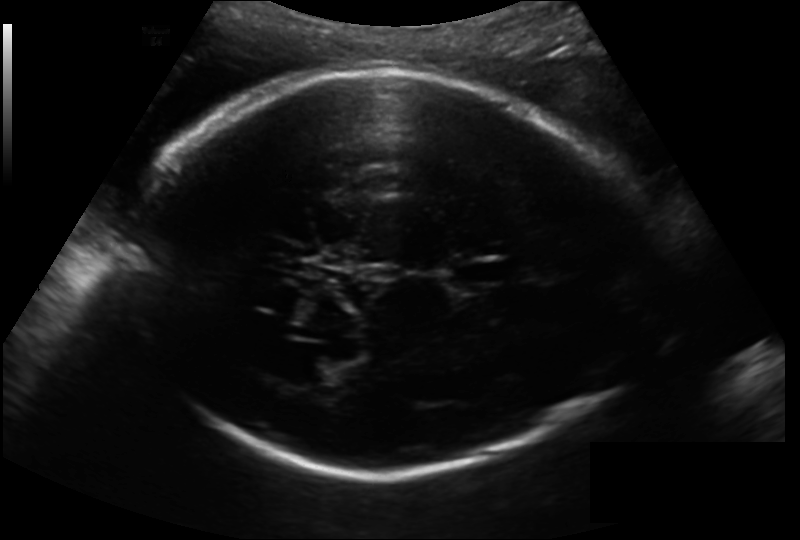
Estimate the fetal head circumference from this 2D ultrasound.

Head circumference: 280.6 mm (image width 154.5 mm).